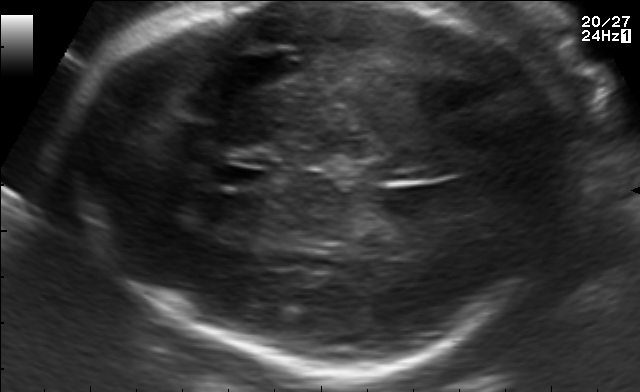
Fetal brain, trans-thalamic plane. Where is the cavum septum pellucidum?

CSP bounding box: [215,164,267,190]